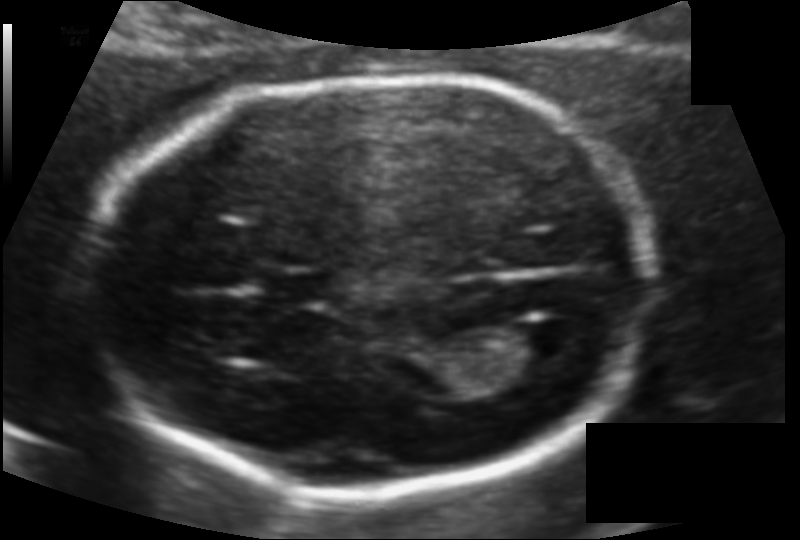
In this fetal head ultrasound, give bounding boxes for the head outline, cavum septum pellucidum (CSP), and lateral ventricle (LV), where visible. Image width: 85.2 mm.

Head: [92,77,645,489]
CSP: [264,271,330,305]
Lateral ventricle: [514,313,584,370]